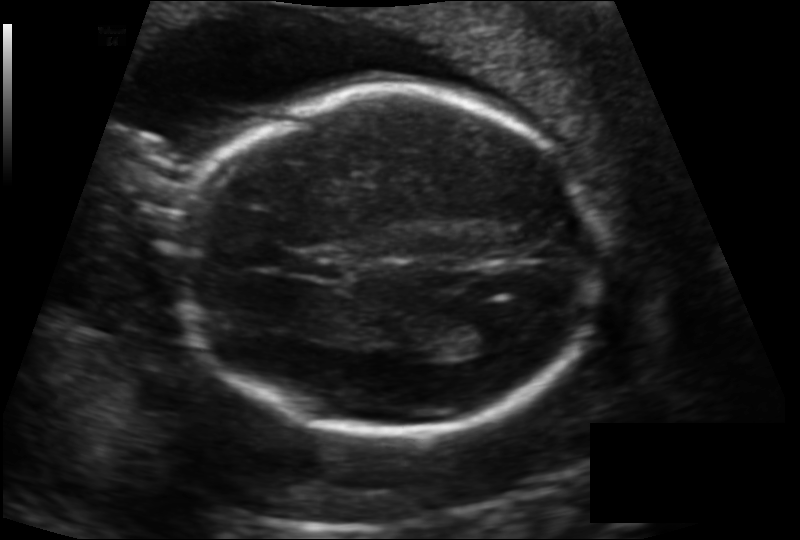
In this fetal head ultrasound, give bounding boxes for the head outline, cavum septum pellucidum (CSP), and lateral ventricle (LV), where visible. Image width: 113.2 mm.

Head: [175,87,603,435]
CSP: [285,247,347,282]
Lateral ventricle: [446,303,514,358]